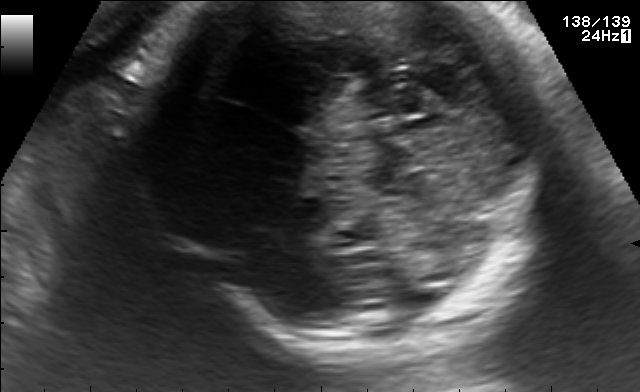
In this fetal brain, trans-cerebellum plane, give bounding boxes for the head outline, cavum septum pellucidum (CSP), and lateral ventricle (LV), where visible.

Head: [159,1,551,350]